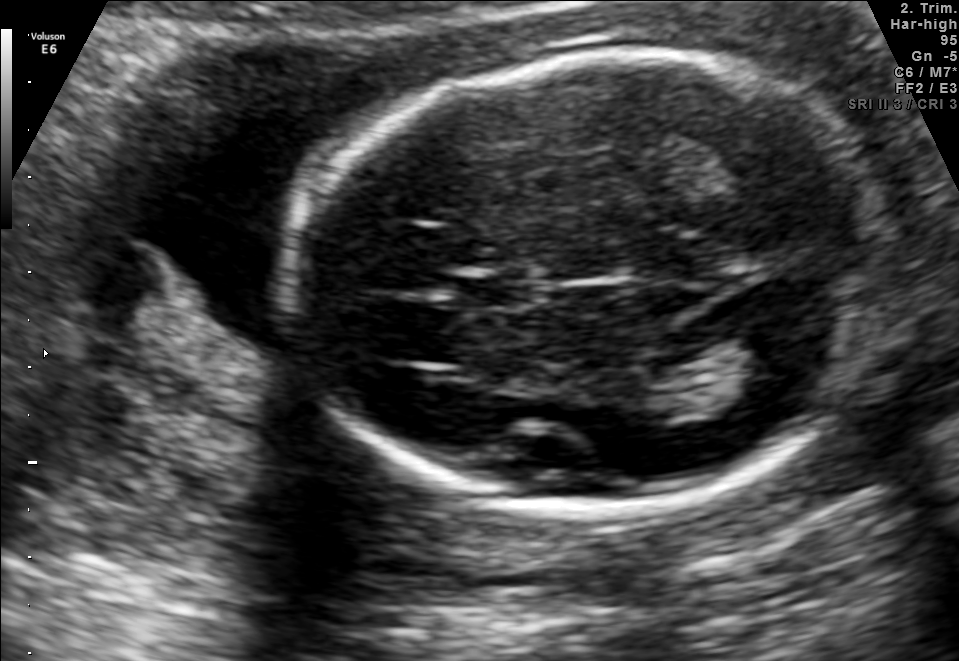
Fetal brain, trans-thalamic plane. Locate the fetal head.

Head: [290,53,885,518]